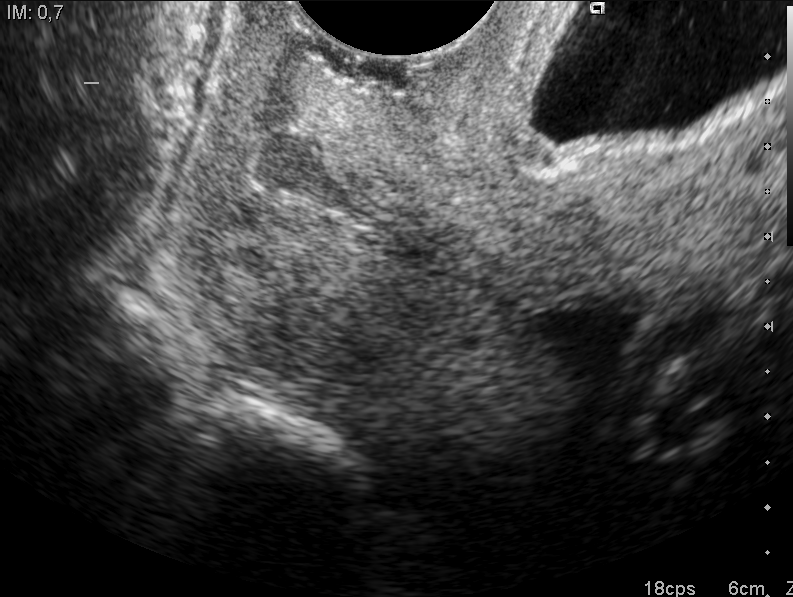
Classify this ultrasound image as one of these — fetal abdomen, fetal brain, fetal femur, fetal thorax, maternal cervix, or other. If it's fetal brain and one of the three standard brain planes (trans-thalamic, trans-cerebellum, trans-ventricular), name which.

Maternal cervix